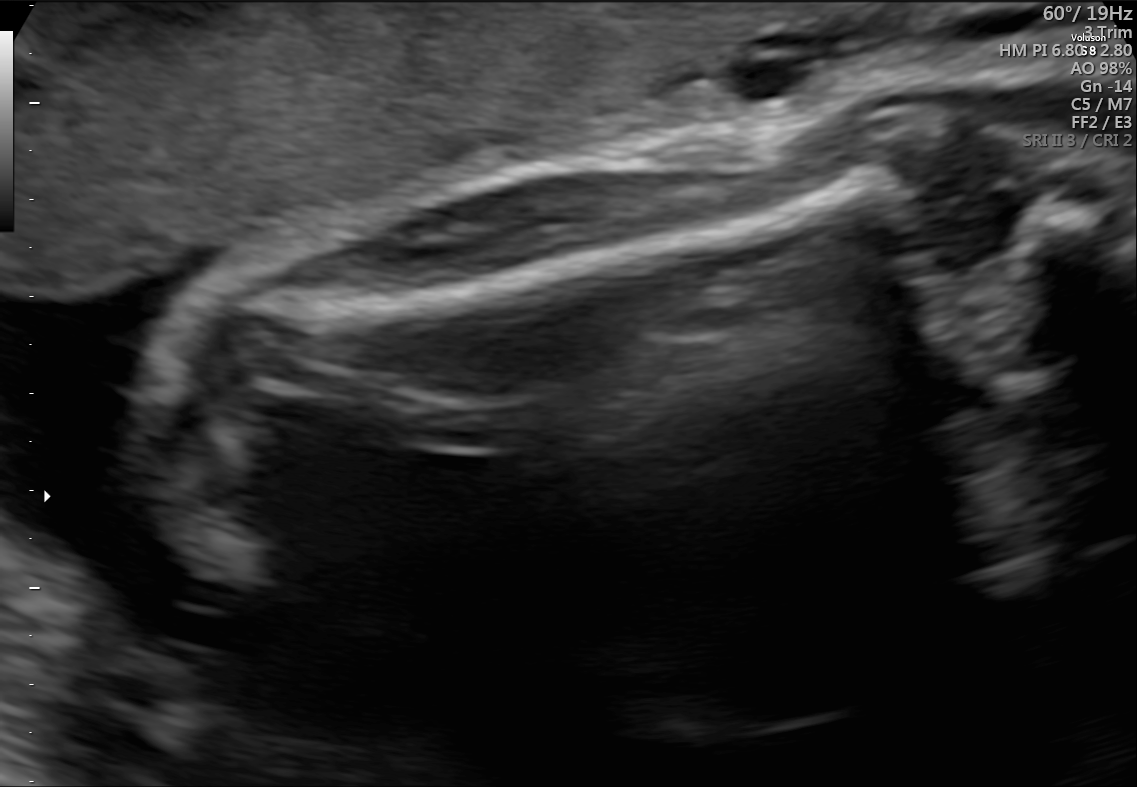
This is a 2D ultrasound frame. Does it show fetal abdomen, fetal brain, fetal femur, fetal thorax, maternal cervix, or other? If it's fetal brain and one of the three standard brain planes (trans-thalamic, trans-cerebellum, trans-ventricular), name which.

Fetal femur